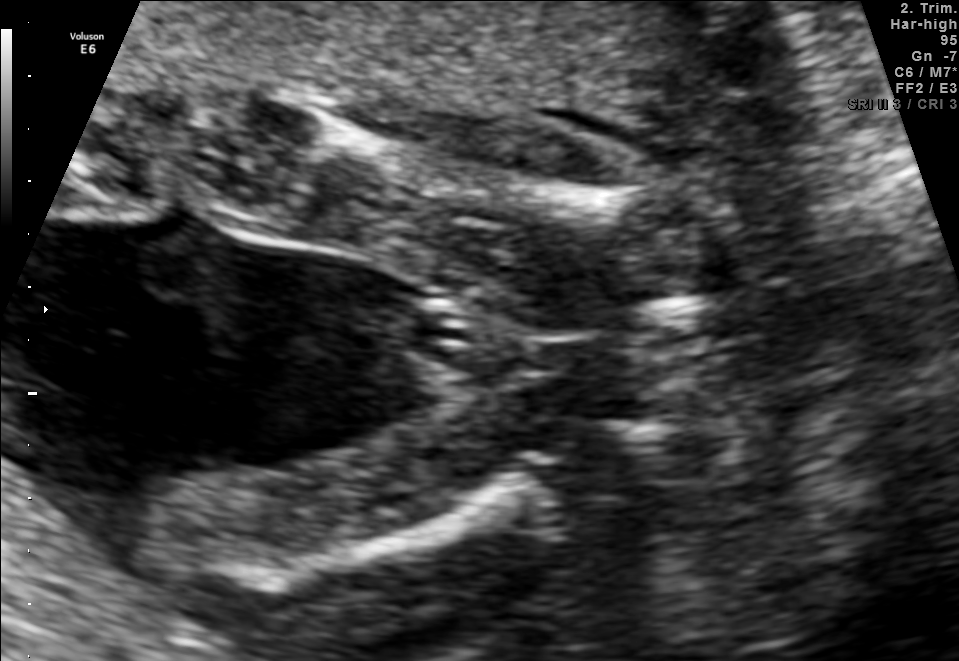
Which standard ultrasound plane is shown: fetal abdomen, fetal brain, fetal femur, fetal thorax, maternal cervix, or other? If it's fetal brain and one of the three standard brain planes (trans-thalamic, trans-cerebellum, trans-ventricular), name which.

Fetal femur